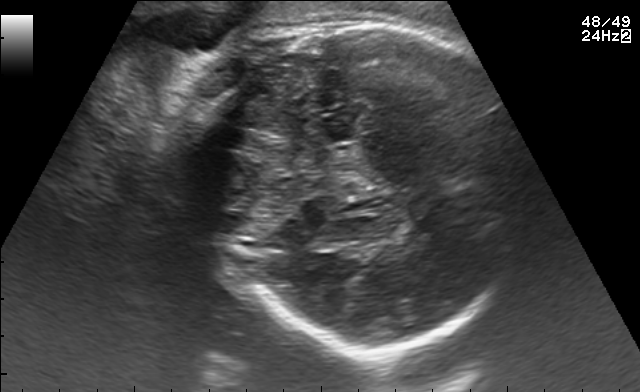
In this fetal brain, trans-thalamic plane, give the bounding box of the fetal head.

[187,15,531,344]